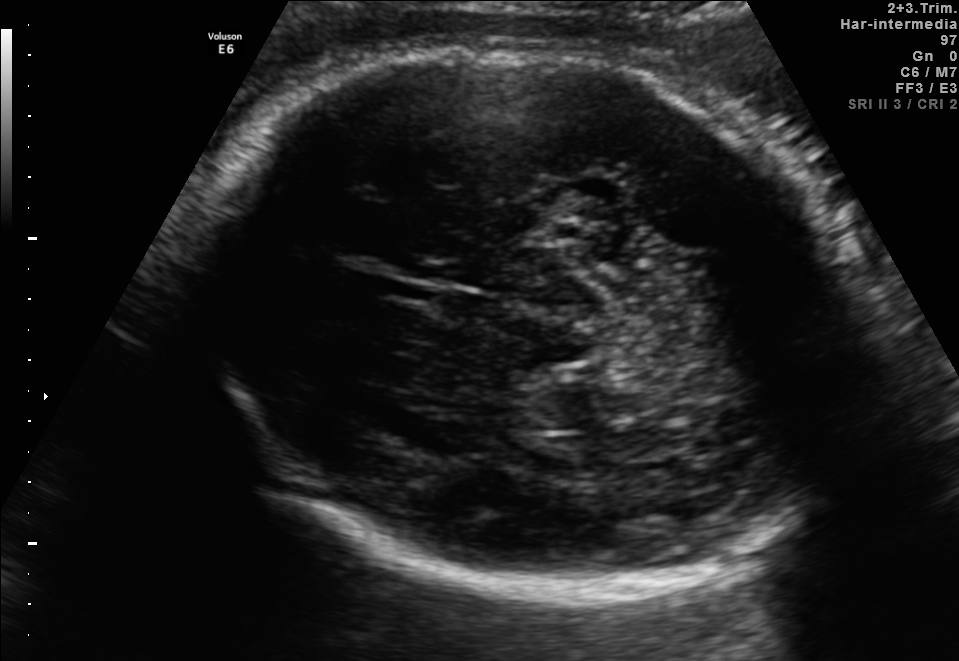
In this fetal brain, trans-thalamic plane, give bounding boxes for the head outline, cavum septum pellucidum (CSP), and lateral ventricle (LV), where visible.

Head: [192,46,863,599]